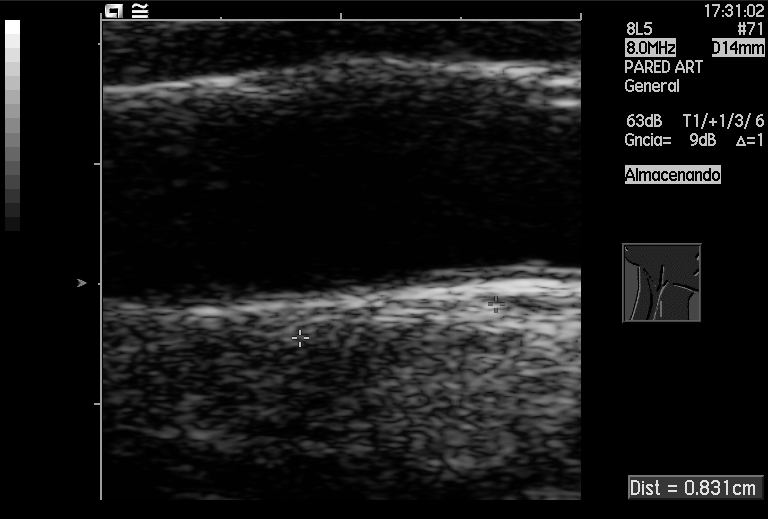
Which standard ultrasound plane is shown: fetal abdomen, fetal brain, fetal femur, fetal thorax, maternal cervix, or other? If it's fetal brain and one of the three standard brain planes (trans-thalamic, trans-cerebellum, trans-ventricular), name which.

Other